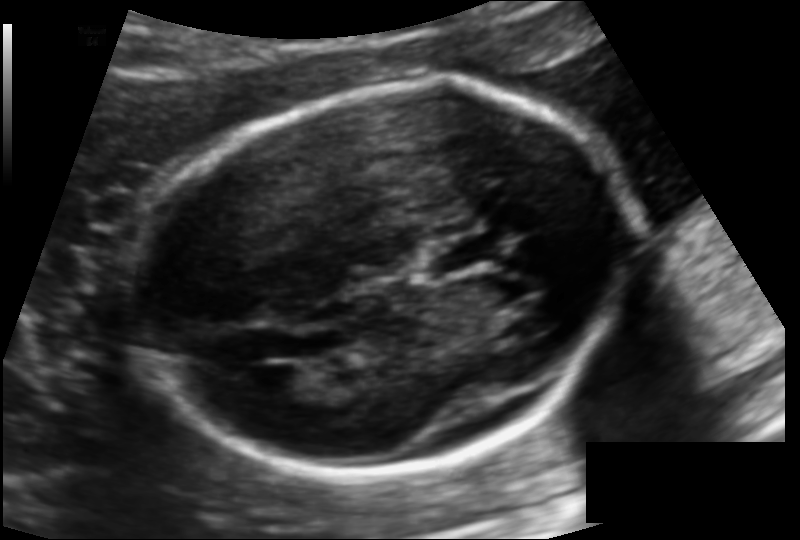
Fetal head ultrasound. Image width: 99.2 mm. Where is the lateral ventricle?

Lateral ventricle bounding box: [252,365,309,400]